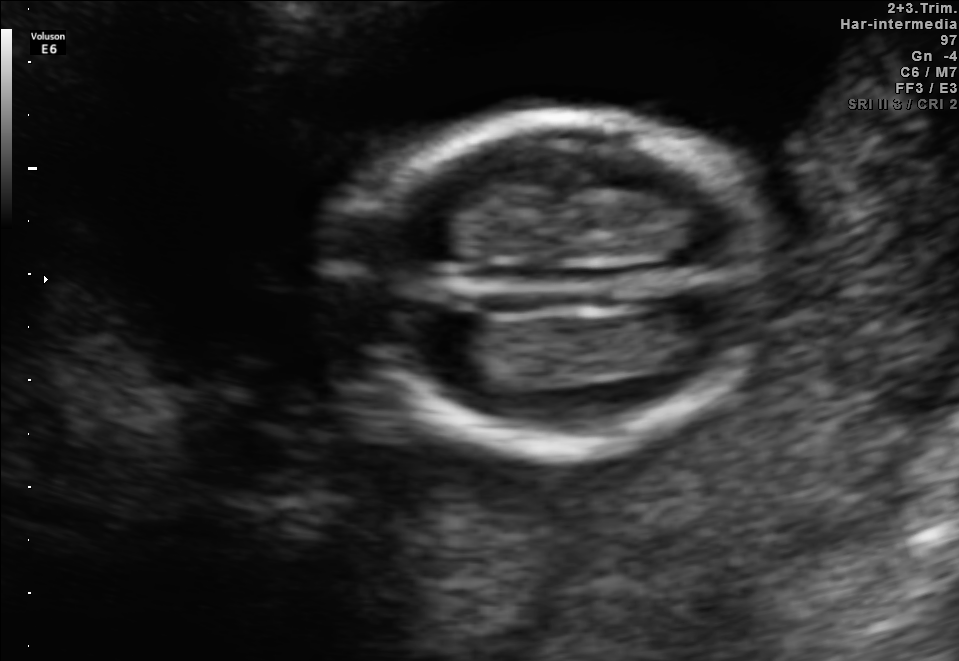
Identify the standard plane in this ultrasound image: fetal abdomen, fetal brain, fetal femur, fetal thorax, maternal cervix, or other. If it's fetal brain and one of the three standard brain planes (trans-thalamic, trans-cerebellum, trans-ventricular), name which.

Fetal brain (trans-thalamic plane)